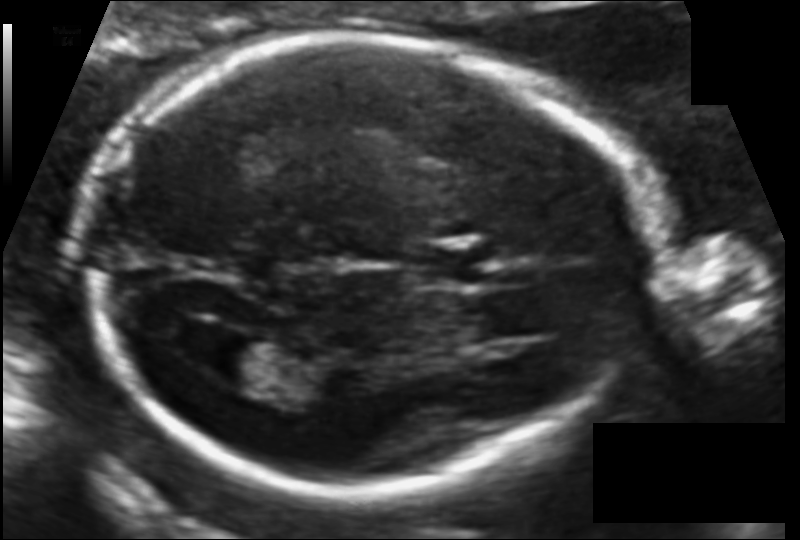
Fetal head ultrasound. Image width: 87.0 mm. Locate the lateral ventricle.

Lateral ventricle: [190,318,279,392]